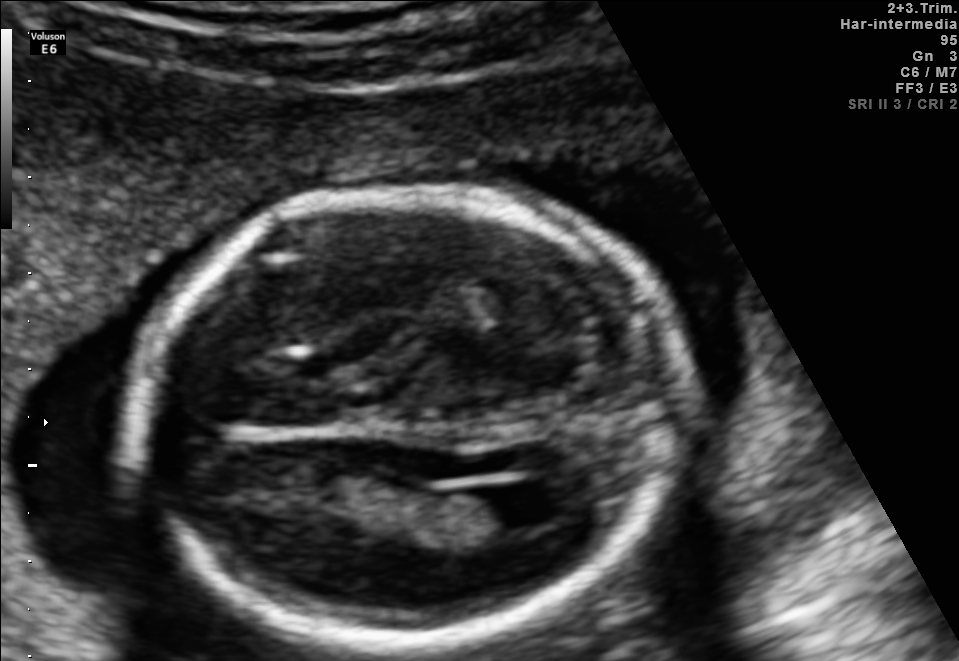
Fetal brain, trans-ventricular plane. Give [x1,y1,x2,y2] bounding boxes for each visible structure among: fetal head, CSP, LV.

Head: [121,177,702,658]
Lateral ventricle: [466,474,566,539]